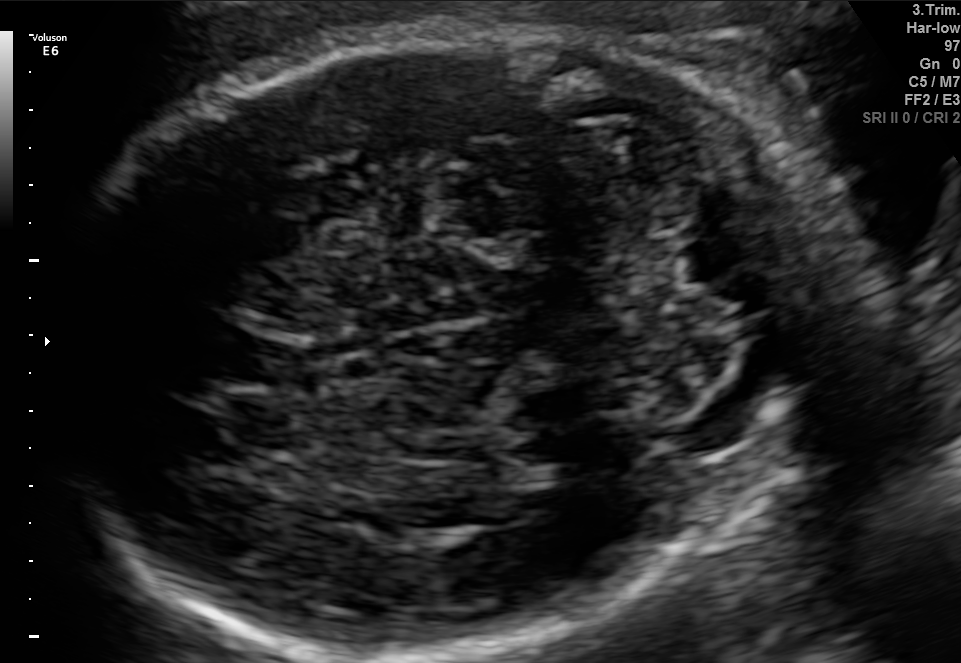
Fetal brain, trans-cerebellum plane. Give [x1,y1,x2,y2] bounding boxes for each visible structure among: fetal head, CSP, LV.

Head: [51,25,860,648]
CSP: [215,327,317,396]